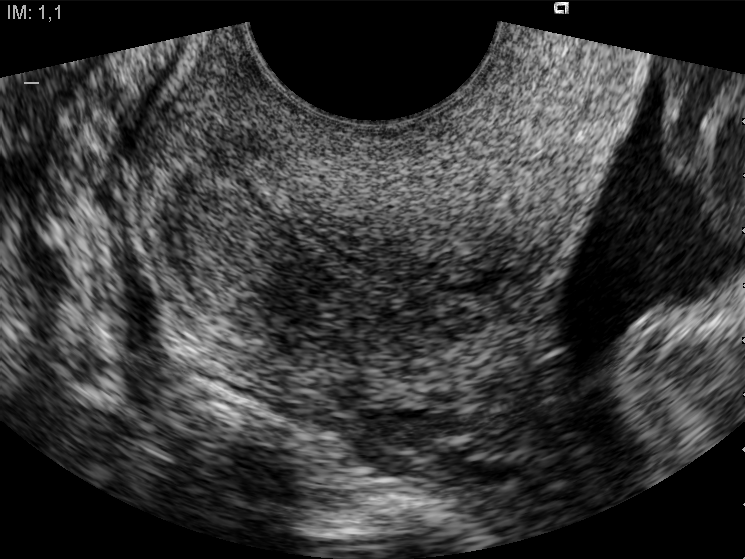
This is a 2D ultrasound frame. Does it show fetal abdomen, fetal brain, fetal femur, fetal thorax, maternal cervix, or other? If it's fetal brain and one of the three standard brain planes (trans-thalamic, trans-cerebellum, trans-ventricular), name which.

Maternal cervix